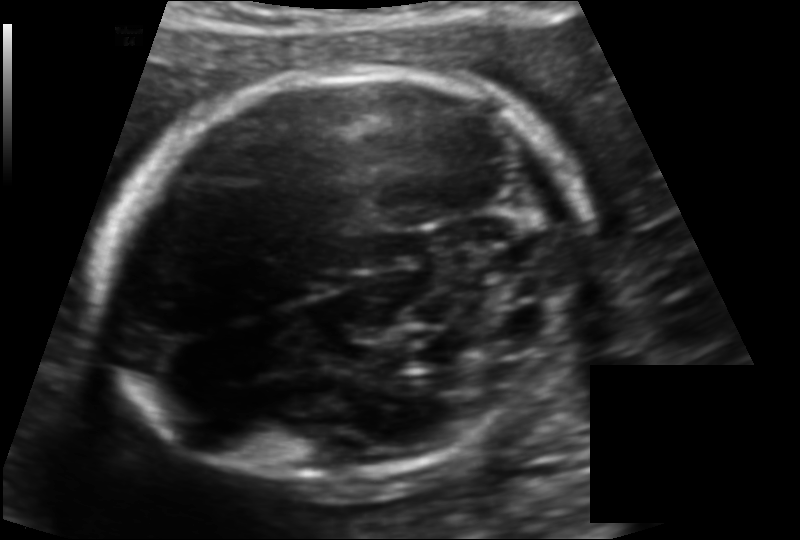
Fetal head ultrasound. Image width: 100.1 mm. Where is the fetal head?

Head bounding box: [103,66,586,487]